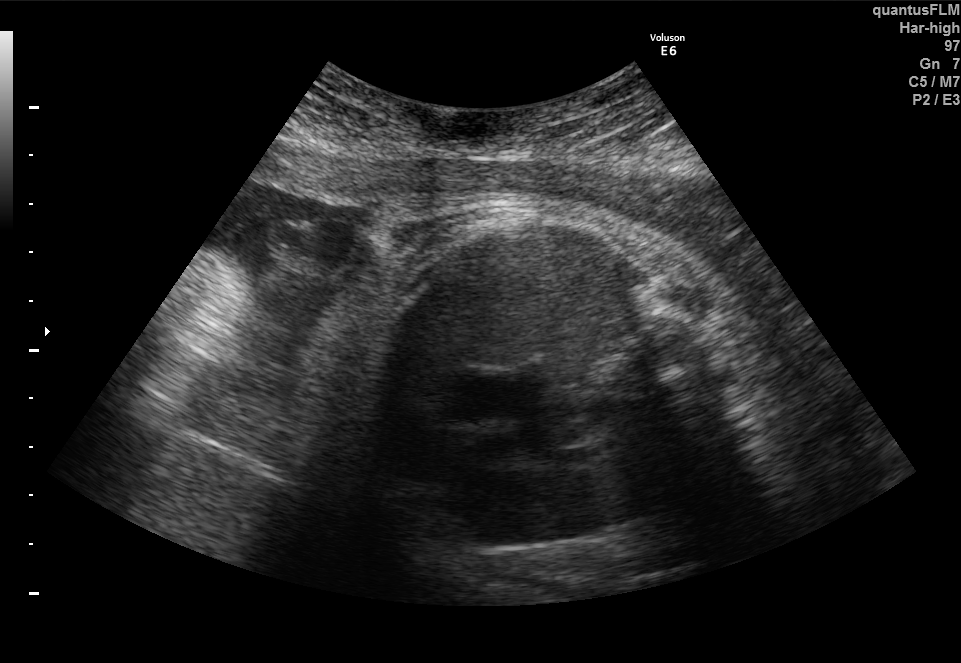
Classify this ultrasound image as one of these — fetal abdomen, fetal brain, fetal femur, fetal thorax, maternal cervix, or other. If it's fetal brain and one of the three standard brain planes (trans-thalamic, trans-cerebellum, trans-ventricular), name which.

Fetal thorax